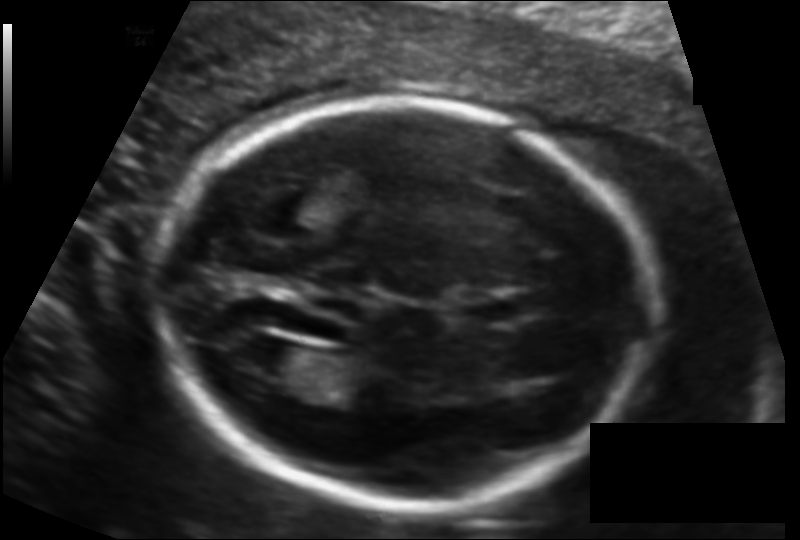
Fetal head ultrasound. Image width: 98.9 mm. Locate the fetal head and, if visible, the cavum septum pellucidum (CSP) and lateral ventricle (LV). Give bounding boxes as [x1,y1,x2,y2].

Head: [158,98,649,507]
CSP: [463,290,523,328]
Lateral ventricle: [233,334,308,385]